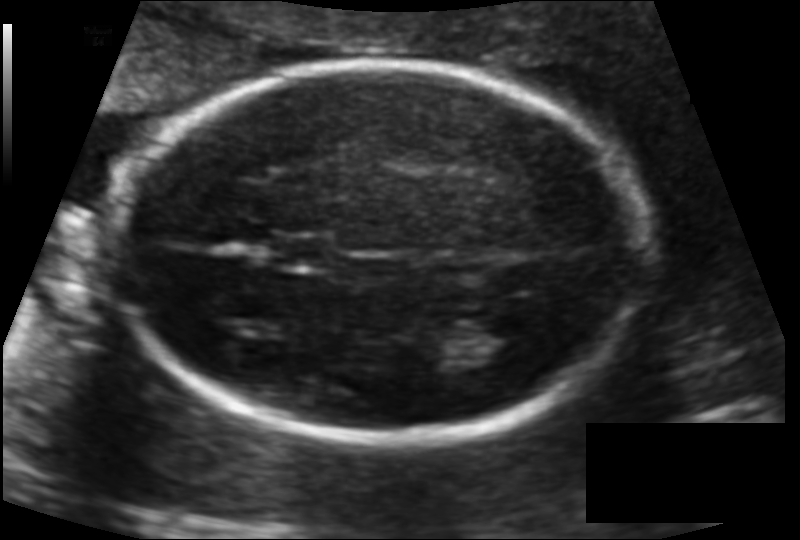
In this fetal head ultrasound, give bounding boxes for the head outline, cavum septum pellucidum (CSP), and lateral ventricle (LV), where visible. Image width: 91.7 mm.

Head: [114,60,644,444]
CSP: [275,234,334,270]
Lateral ventricle: [458,315,538,371]